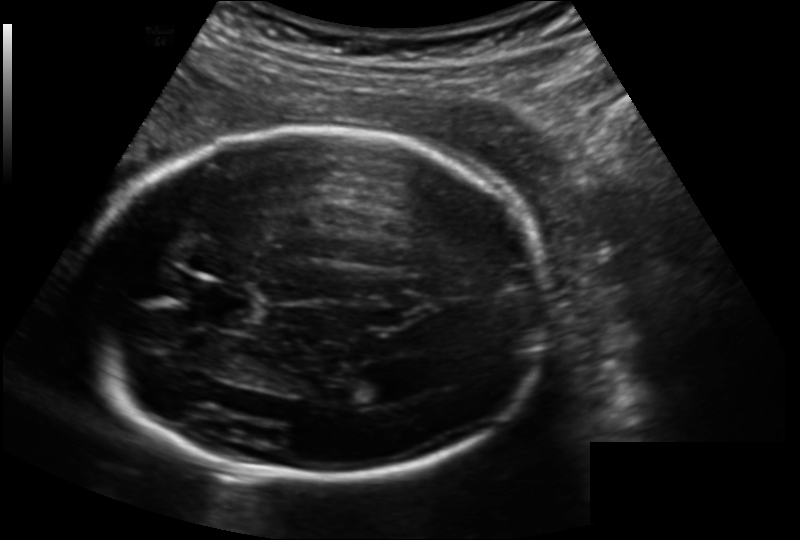
Fetal head ultrasound. Image width: 130.8 mm. Locate the fetal head.

Head: [78,131,551,481]